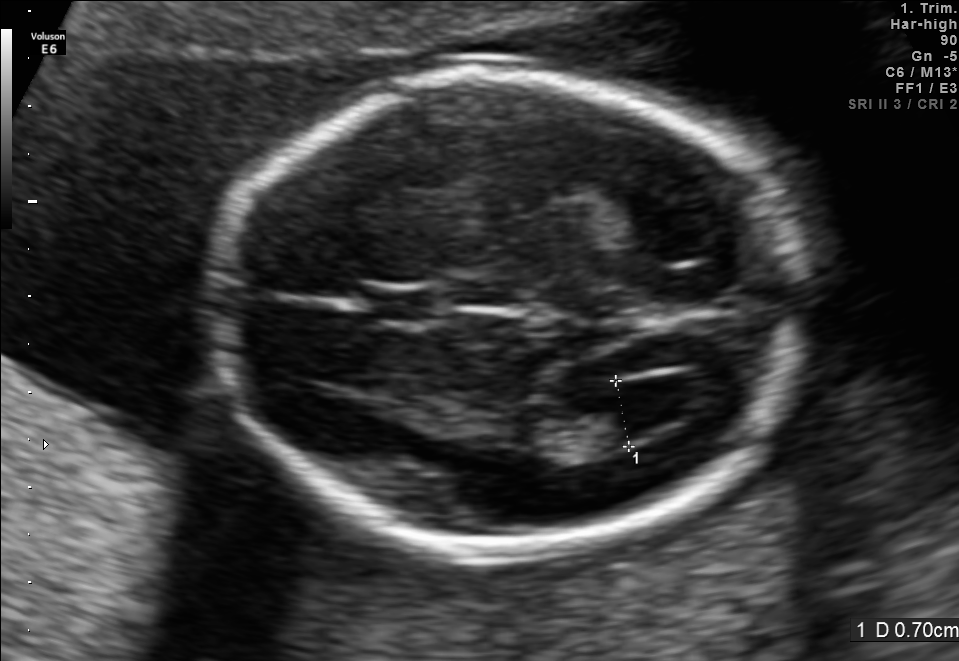
Fetal brain, trans-ventricular plane. Locate the lateral ventricle.

Lateral ventricle: [597,371,701,440]